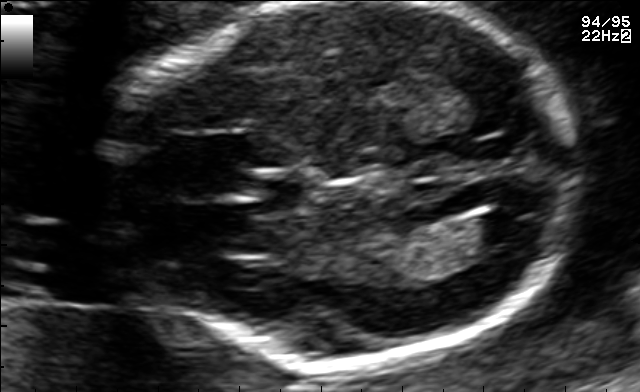
Fetal brain, trans-ventricular plane. Locate the fetal head.

Head: [93,2,599,374]